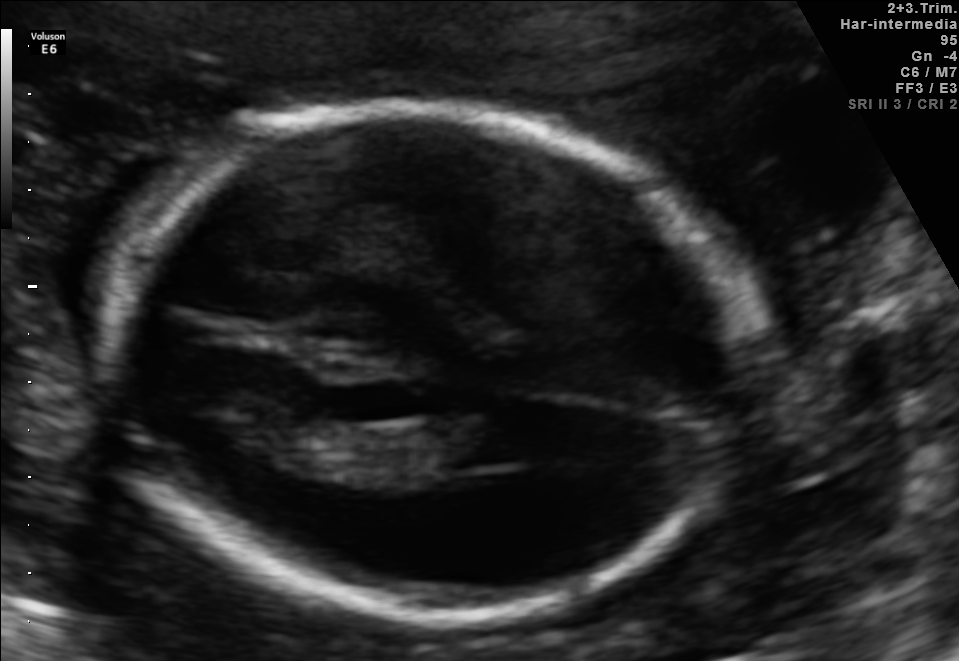
Fetal brain, trans-thalamic plane. Where is the fetal head?

Head bounding box: [102,109,757,618]